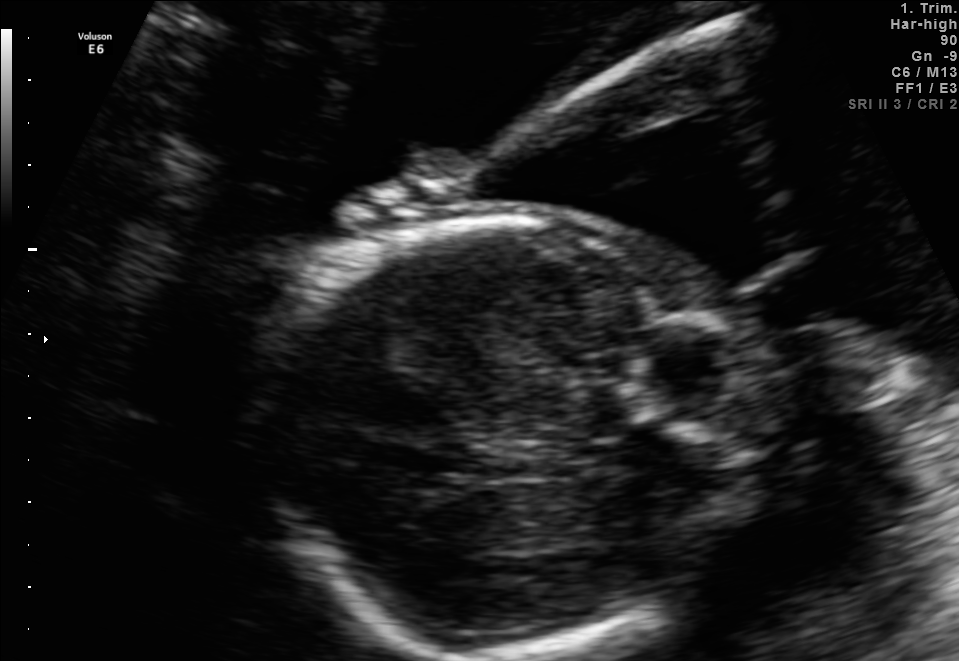
Identify the standard plane in this ultrasound image: fetal abdomen, fetal brain, fetal femur, fetal thorax, maternal cervix, or other. If it's fetal brain and one of the three standard brain planes (trans-thalamic, trans-cerebellum, trans-ventricular), name which.

Fetal brain